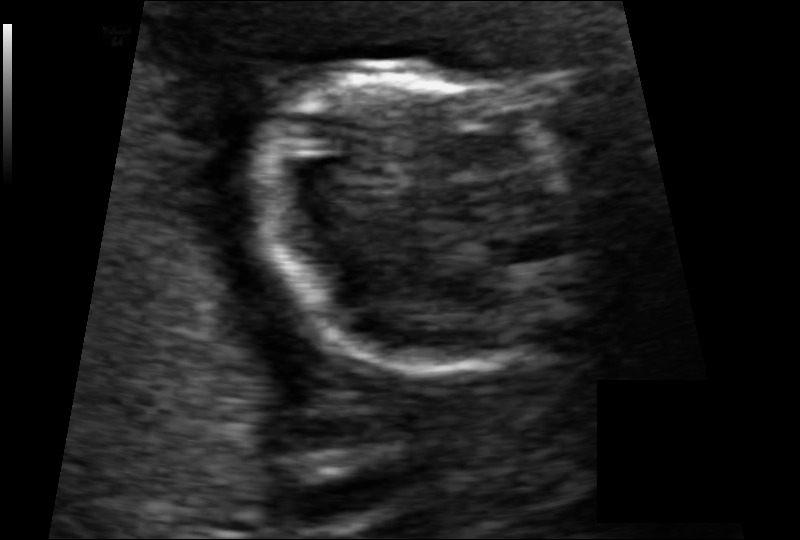
Fetal head ultrasound. Image width: 62.3 mm. Give [x1,y1,x2,y2] bounding boxes for each visible structure among: fetal head, CSP, LV.

Head: [249,60,580,373]